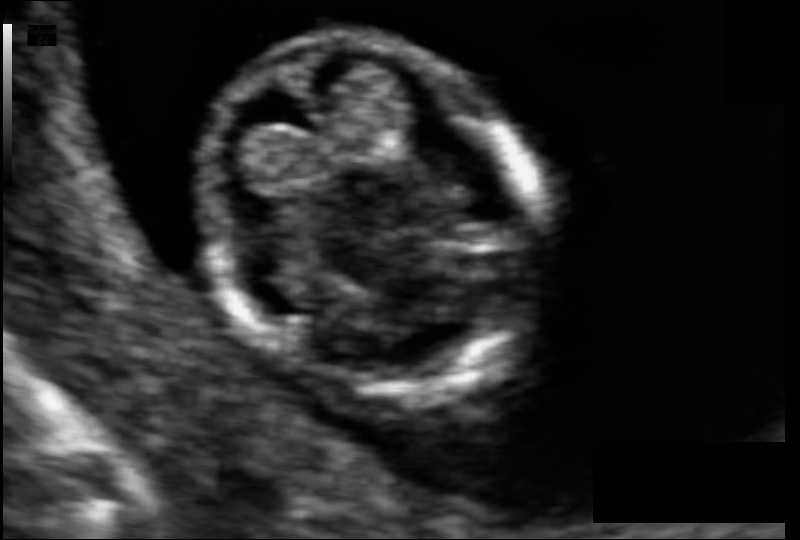
Fetal head ultrasound. Image width: 50.8 mm. Where is the fetal head?

Head bounding box: [206,35,537,402]